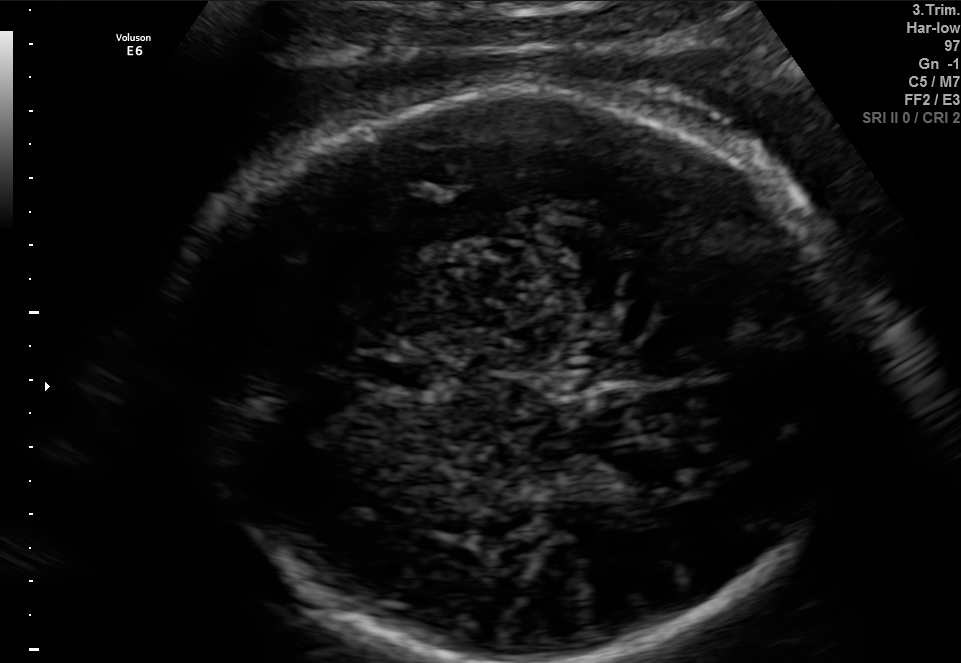
Fetal brain, trans-thalamic plane. Where is the fetal head?

Head bounding box: [163,95,864,660]